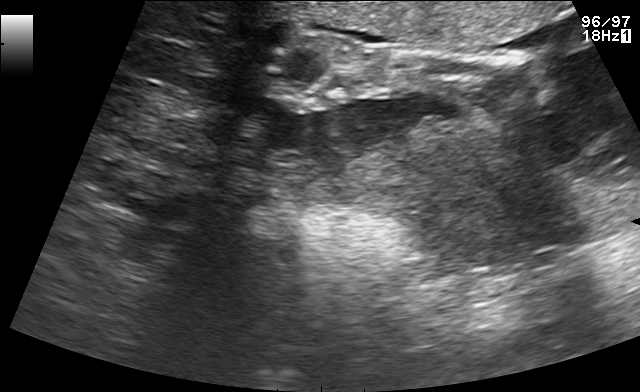
Identify the standard plane in this ultrasound image: fetal abdomen, fetal brain, fetal femur, fetal thorax, maternal cervix, or other. If it's fetal brain and one of the three standard brain planes (trans-thalamic, trans-cerebellum, trans-ventricular), name which.

Other